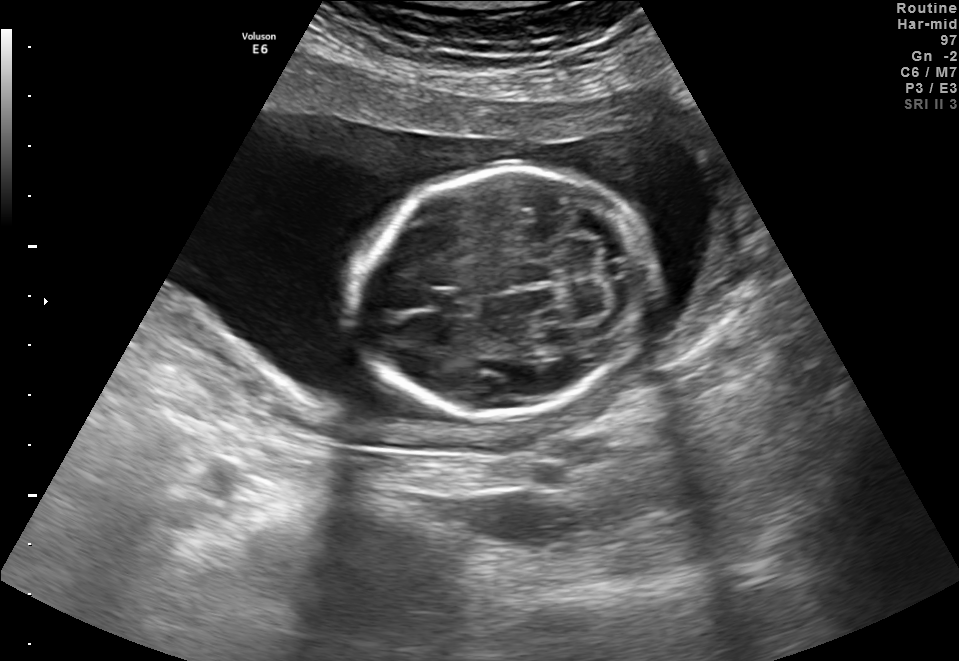
Fetal brain, trans-cerebellum plane. Give [x1,y1,x2,y2] bounding boxes for each visible structure among: fetal head, CSP, LV.

Head: [351,169,654,416]
CSP: [431,287,477,316]